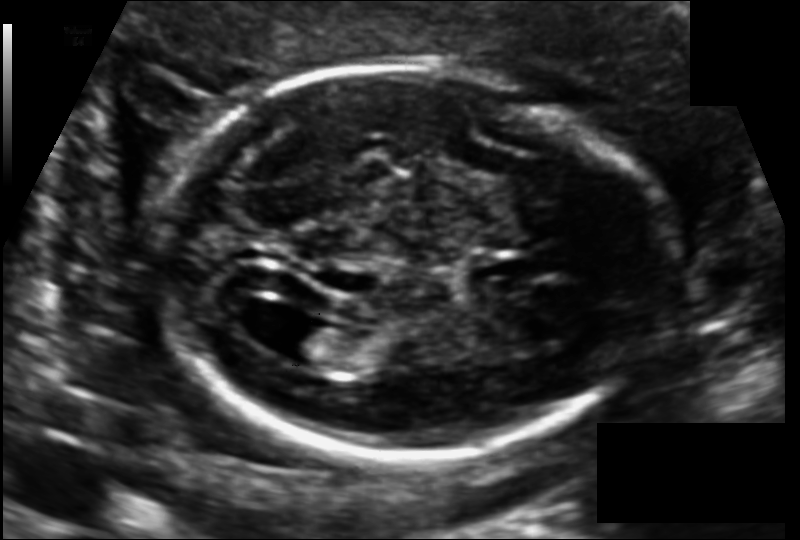
Fetal head ultrasound. Image width: 94.6 mm. Give [x1,y1,x2,y2] bounding boxes for each visible structure among: fetal head, CSP, LV.

Head: [157,65,668,455]
Lateral ventricle: [271,313,351,376]